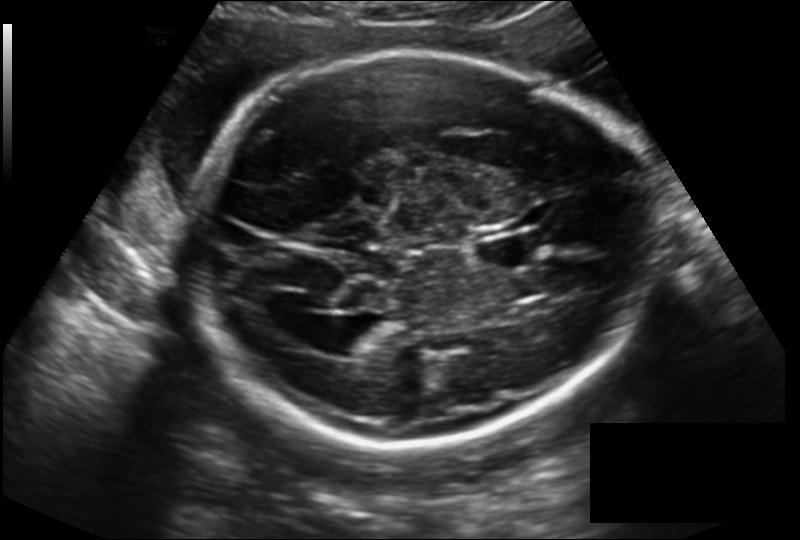
In this fetal head ultrasound, give the bounding box of the lateral ventricle. Image width: 155.0 mm.

[313,313,385,360]